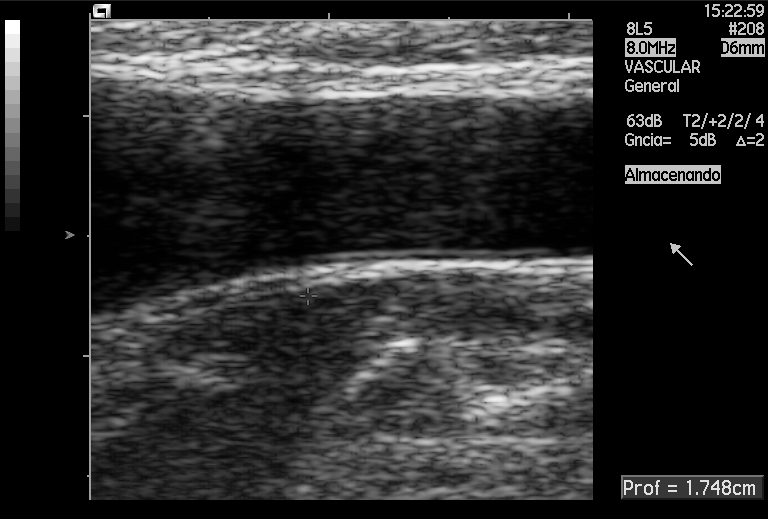
This is a 2D ultrasound frame. Does it show fetal abdomen, fetal brain, fetal femur, fetal thorax, maternal cervix, or other? If it's fetal brain and one of the three standard brain planes (trans-thalamic, trans-cerebellum, trans-ventricular), name which.

Other